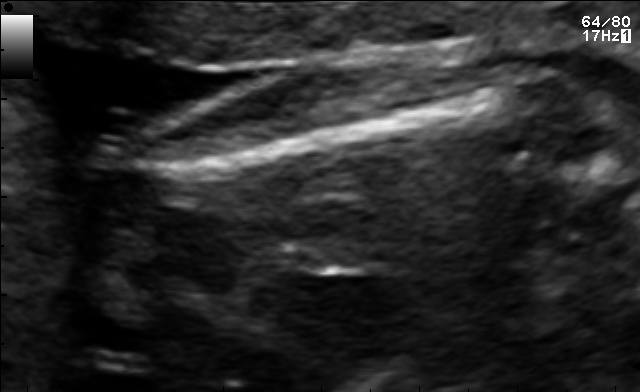
Identify the standard plane in this ultrasound image: fetal abdomen, fetal brain, fetal femur, fetal thorax, maternal cervix, or other. If it's fetal brain and one of the three standard brain planes (trans-thalamic, trans-cerebellum, trans-ventricular), name which.

Fetal femur